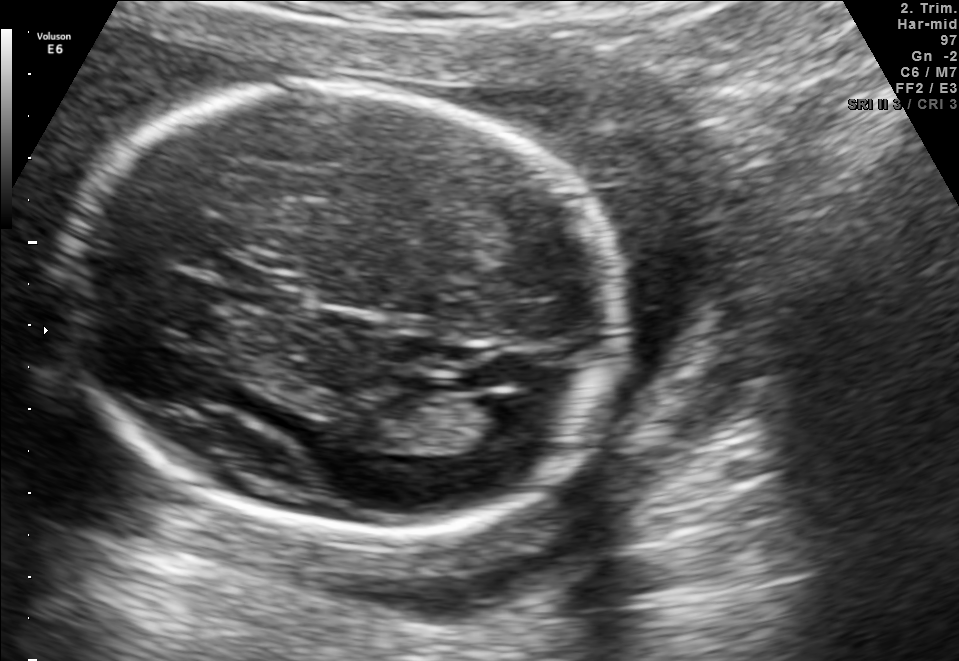
Fetal brain, trans-ventricular plane. Locate the cavum septum pellucidum.

CSP: [229,265,305,315]